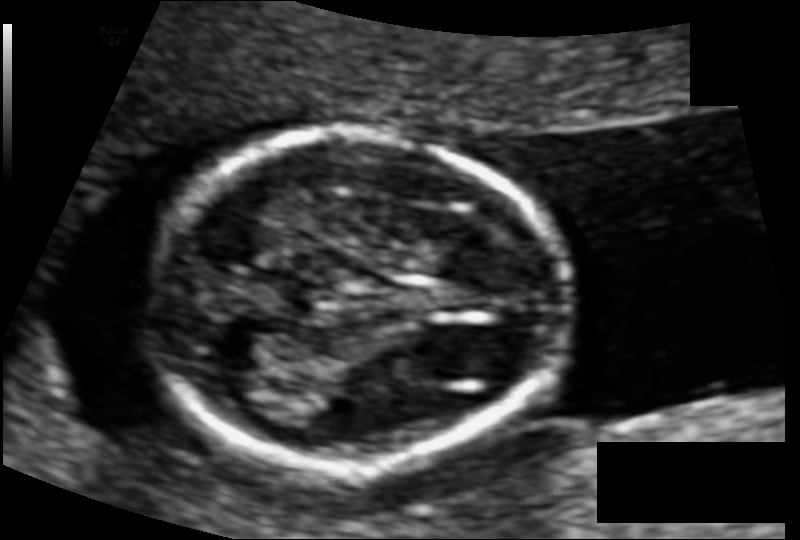
In this fetal head ultrasound, give bounding boxes for the head outline, cavum septum pellucidum (CSP), and lateral ventricle (LV), where visible. Image width: 66.8 mm.

Head: [153,133,567,464]